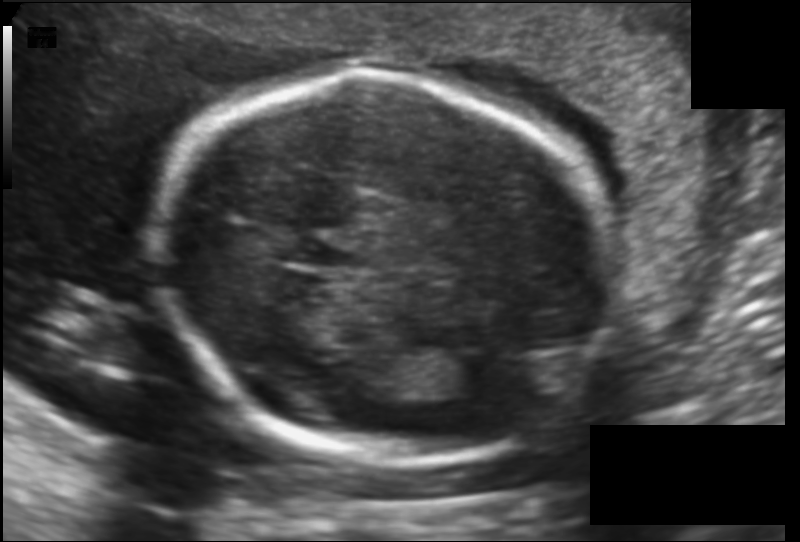
In this fetal head ultrasound, give the bounding box of the fetal head. Image width: 103.7 mm.

[165,72,618,463]